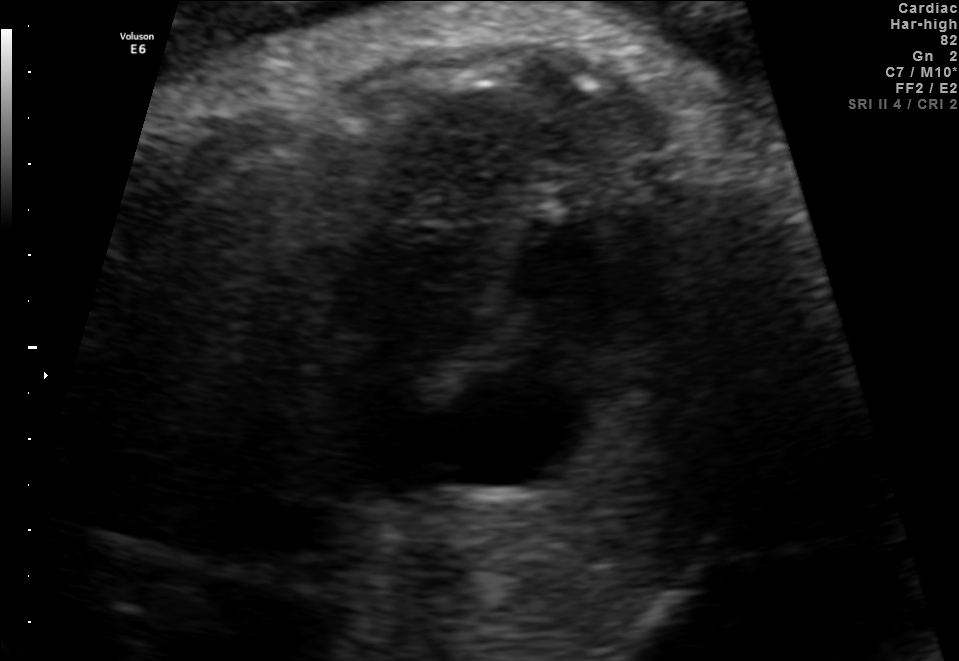
Identify the standard plane in this ultrasound image: fetal abdomen, fetal brain, fetal femur, fetal thorax, maternal cervix, or other. If it's fetal brain and one of the three standard brain planes (trans-thalamic, trans-cerebellum, trans-ventricular), name which.

Fetal thorax